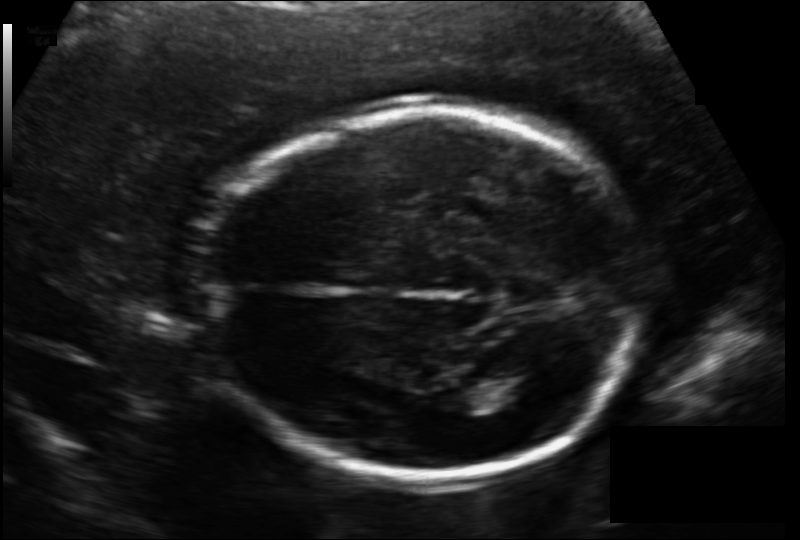
Fetal head ultrasound. Image width: 106.6 mm. Where is the fetal head?

Head bounding box: [203,107,644,480]